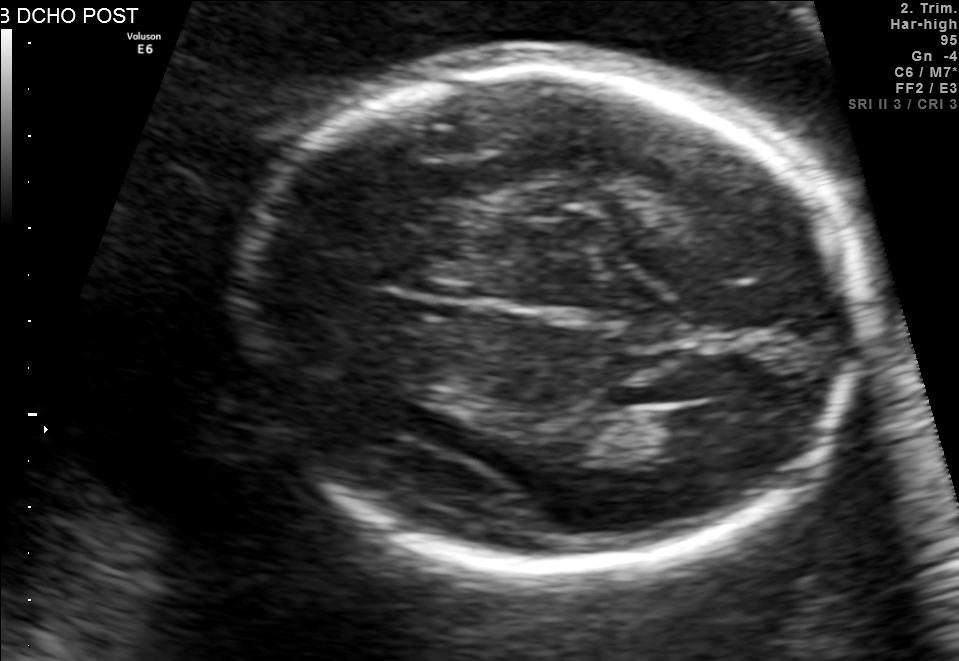
Fetal brain, trans-thalamic plane. Locate the fetal head.

Head: [239,66,856,573]